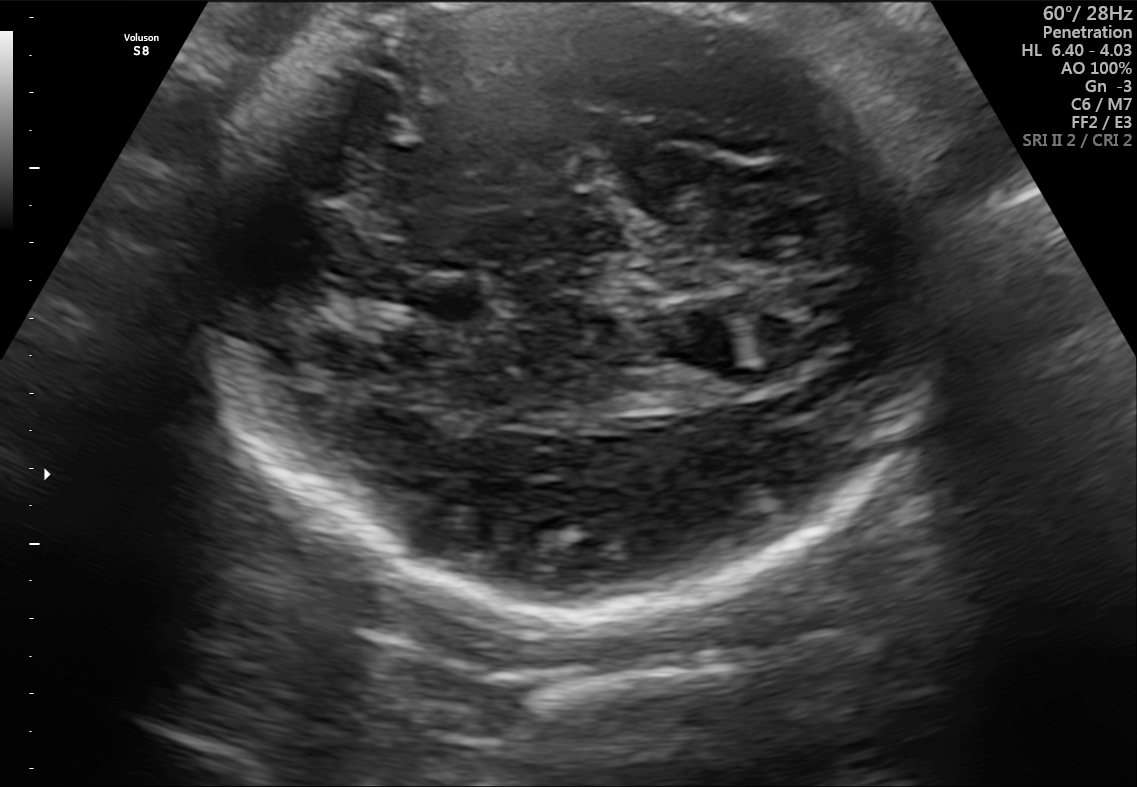
This is a 2D ultrasound frame. Does it show fetal abdomen, fetal brain, fetal femur, fetal thorax, maternal cervix, or other? If it's fetal brain and one of the three standard brain planes (trans-thalamic, trans-cerebellum, trans-ventricular), name which.

Fetal brain (trans-thalamic plane)